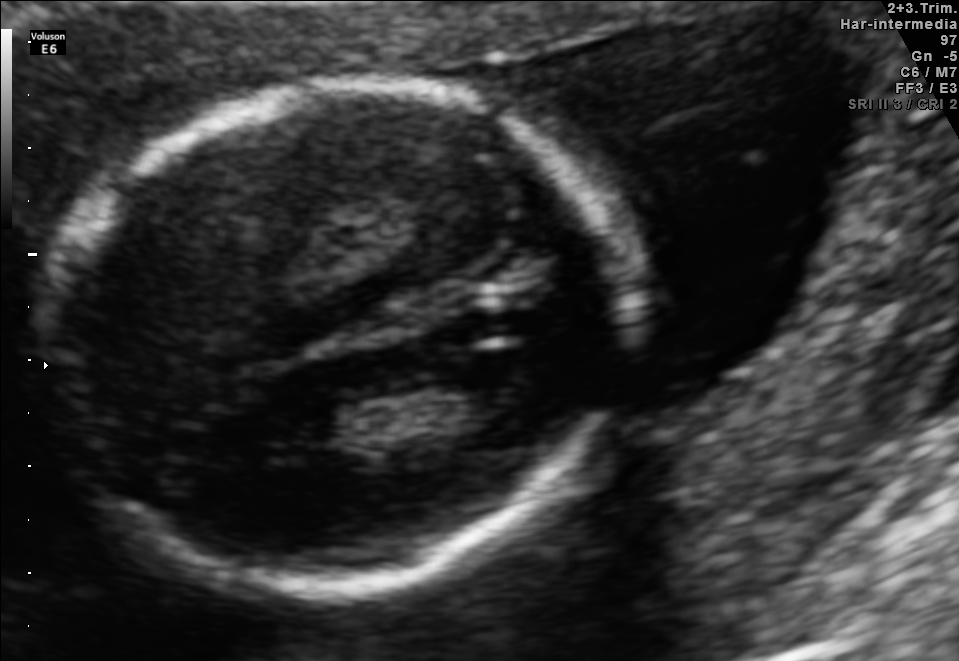
Which standard ultrasound plane is shown: fetal abdomen, fetal brain, fetal femur, fetal thorax, maternal cervix, or other? If it's fetal brain and one of the three standard brain planes (trans-thalamic, trans-cerebellum, trans-ventricular), name which.

Fetal brain (trans-thalamic plane)